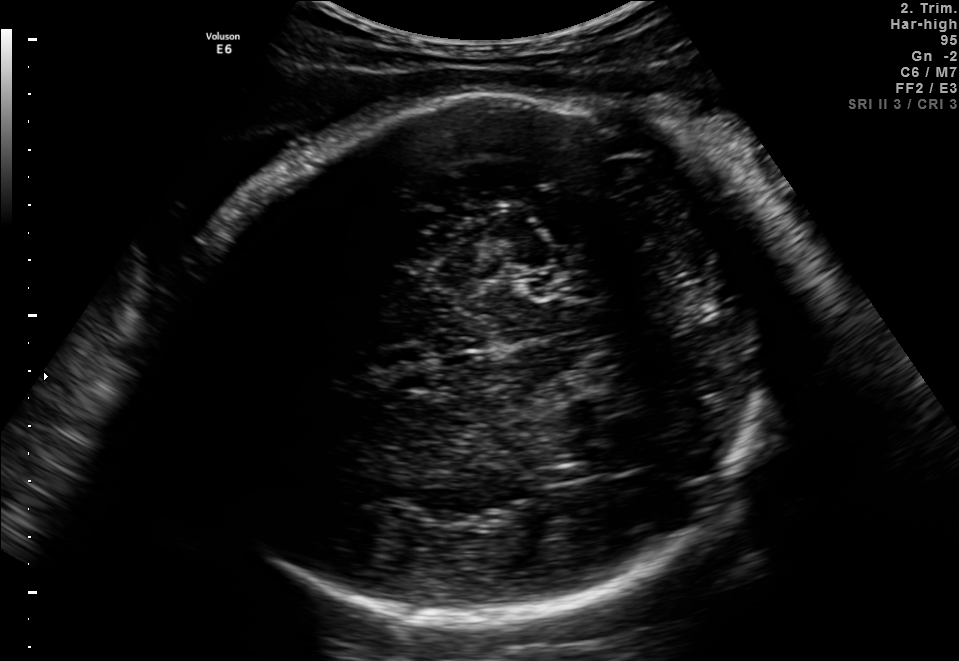
Fetal brain, trans-thalamic plane. Where is the fetal head?

Head bounding box: [172,82,797,625]